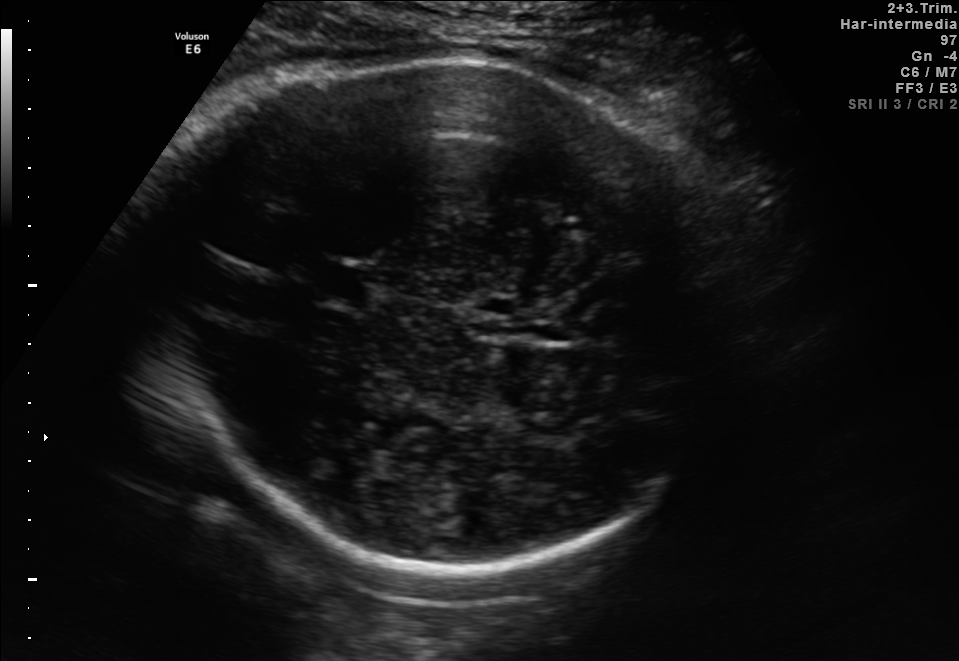
In this fetal brain, trans-thalamic plane, give bounding boxes for the head outline, cavum septum pellucidum (CSP), and lateral ventricle (LV), where visible.

Head: [126,56,733,573]
CSP: [304,256,375,306]